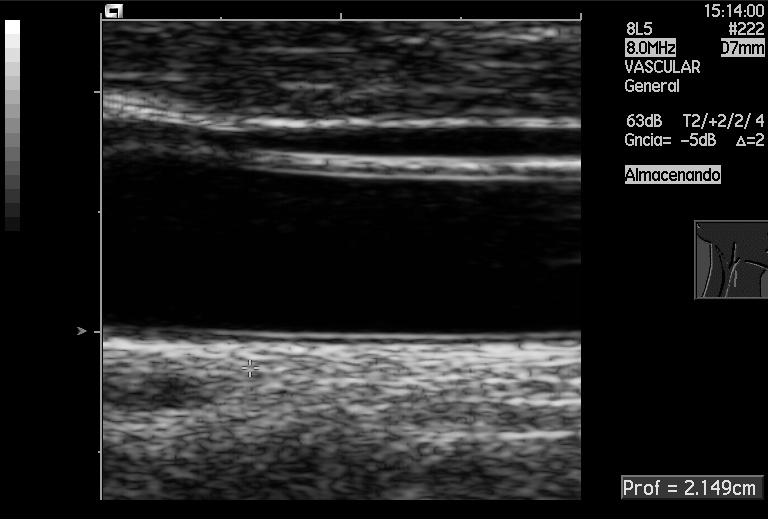
Identify the standard plane in this ultrasound image: fetal abdomen, fetal brain, fetal femur, fetal thorax, maternal cervix, or other. If it's fetal brain and one of the three standard brain planes (trans-thalamic, trans-cerebellum, trans-ventricular), name which.

Other